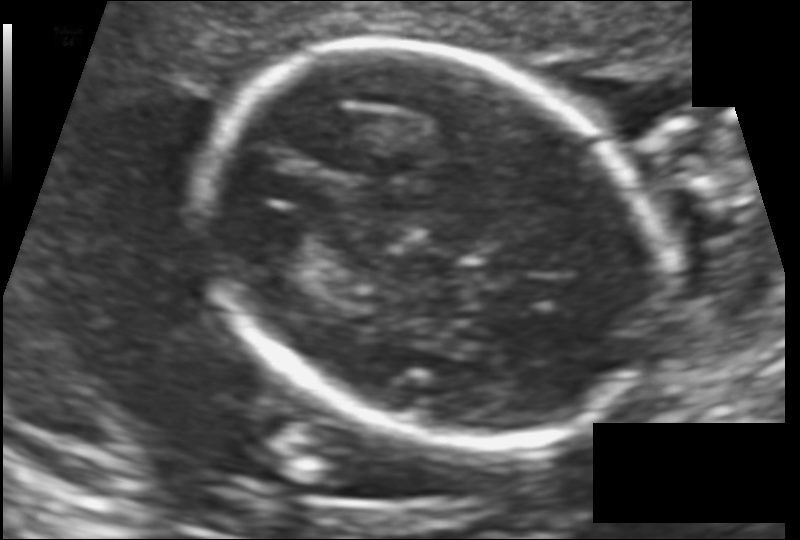
From this fetal ultrasound, estimate the head circumference (image width 101.0 mm).

Head circumference: 172.9 mm.